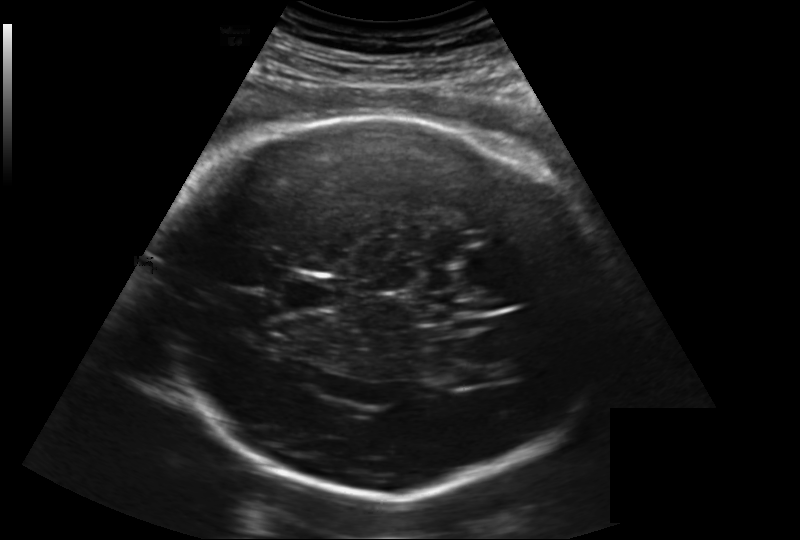
In this fetal head ultrasound, give the bounding box of the lateral ventricle. Image width: 175.3 mm.

[439,347,500,390]